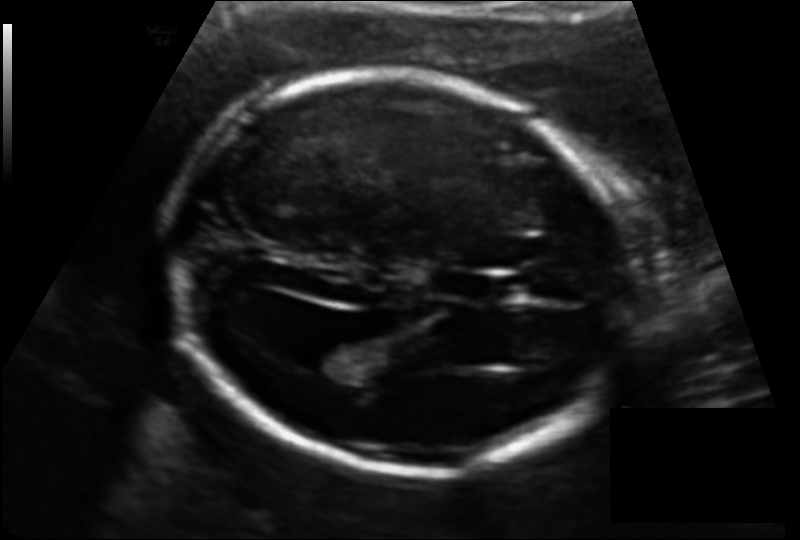
In this fetal head ultrasound, give the bounding box of the cavum septum pellucidum. Image width: 104.7 mm.

[436,267,508,304]